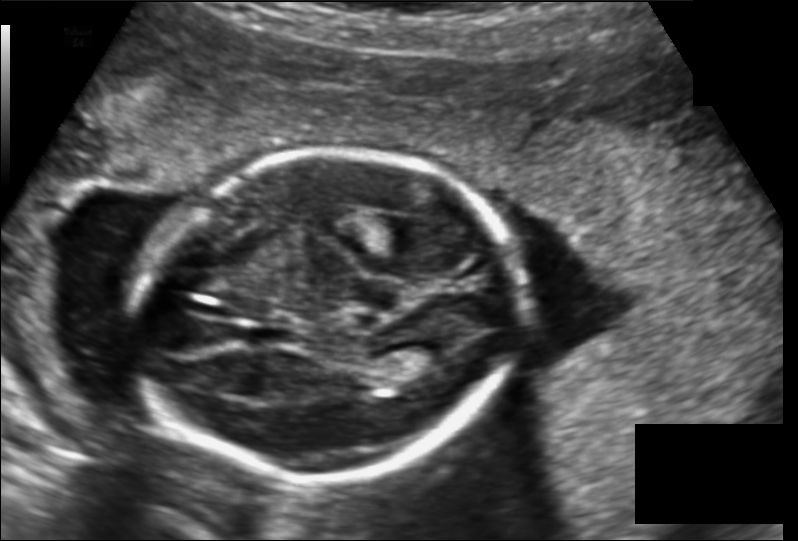
Fetal head ultrasound. Image width: 118.8 mm. Locate the lateral ventricle.

Lateral ventricle: [398,331,462,377]